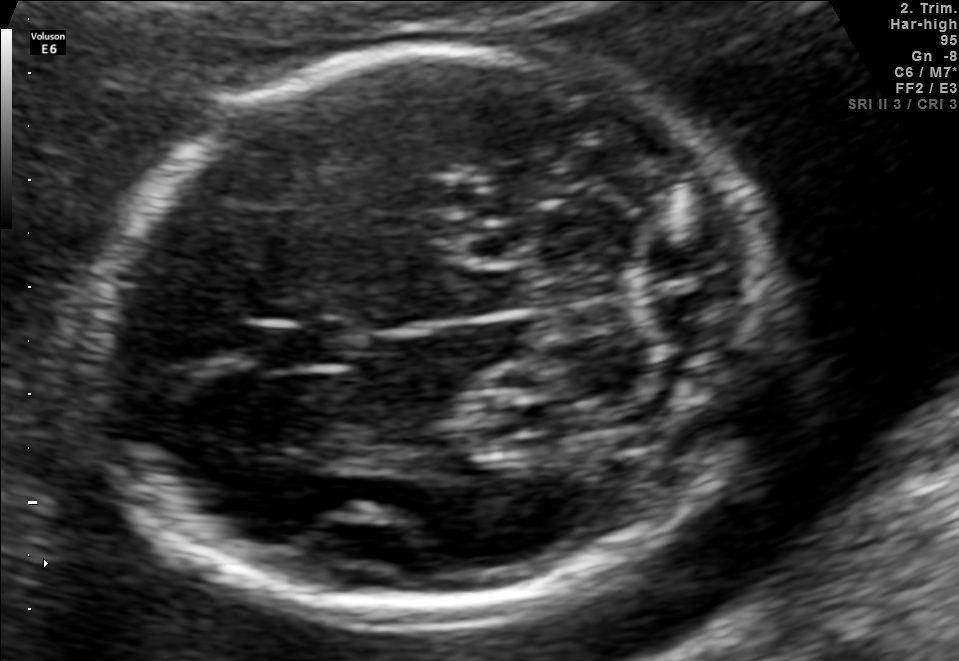
Fetal brain, trans-cerebellum plane. Locate the cavum septum pellucidum.

CSP: [253,320,354,370]